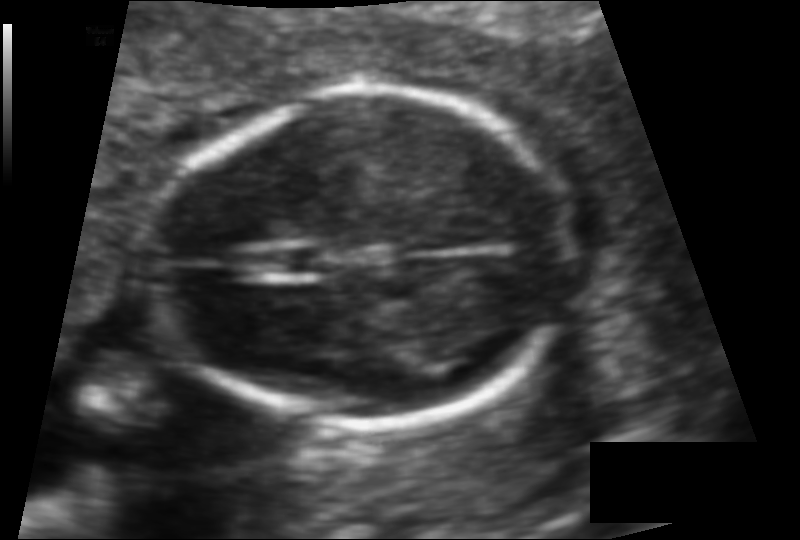
Fetal head ultrasound. Image width: 75.5 mm. Locate the cavum septum pellucidum.

CSP: [269,248,332,273]